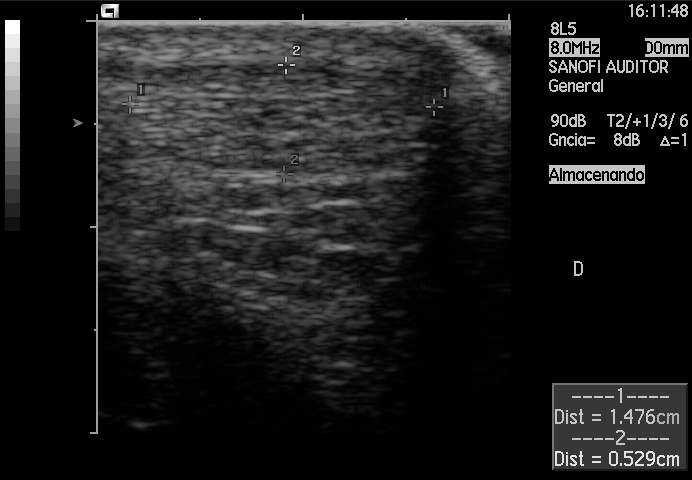
Identify the standard plane in this ultrasound image: fetal abdomen, fetal brain, fetal femur, fetal thorax, maternal cervix, or other. If it's fetal brain and one of the three standard brain planes (trans-thalamic, trans-cerebellum, trans-ventricular), name which.

Other